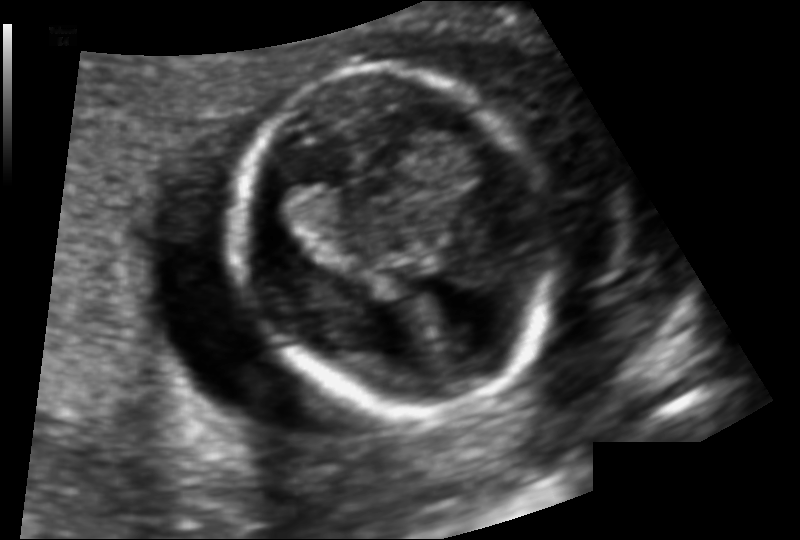
Fetal head ultrasound. Image width: 85.7 mm. Locate the fetal head.

Head: [234,63,546,410]